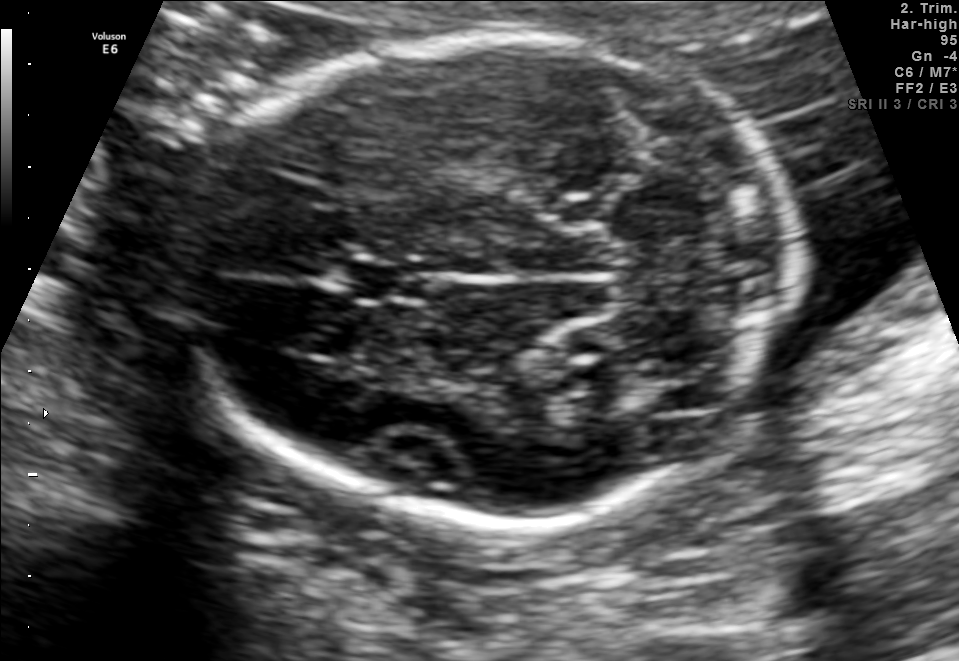
Identify the standard plane in this ultrasound image: fetal abdomen, fetal brain, fetal femur, fetal thorax, maternal cervix, or other. If it's fetal brain and one of the three standard brain planes (trans-thalamic, trans-cerebellum, trans-ventricular), name which.

Fetal brain (trans-cerebellum plane)